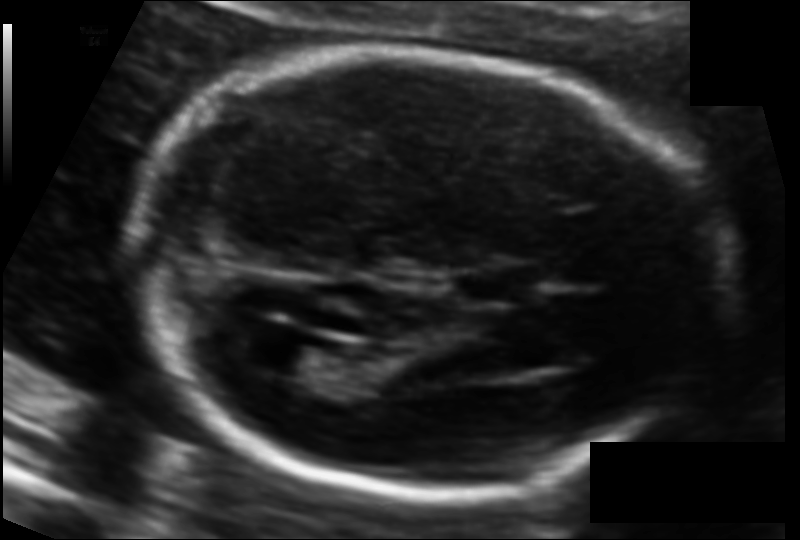
In this fetal head ultrasound, give the bounding box of the cavum septum pellucidum. Image width: 82.9 mm.

[468,267,539,304]